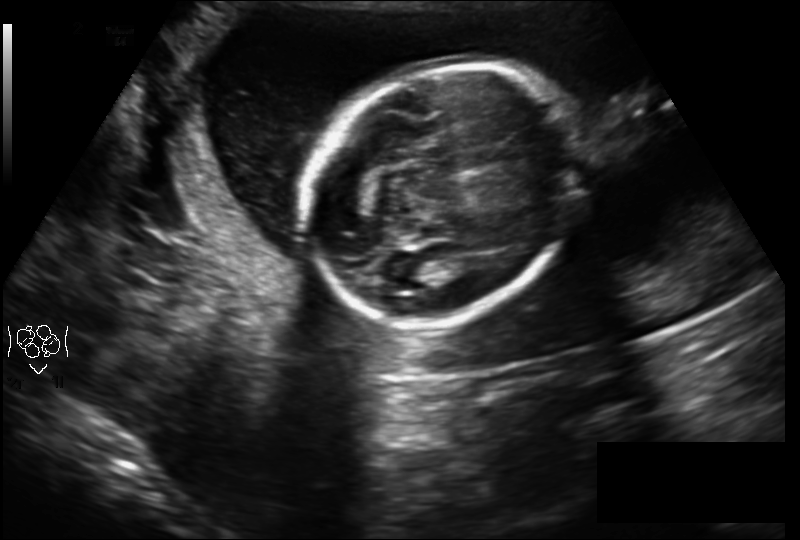
Estimate the fetal head circumference from this 2D ultrasound.

Head circumference: 180.4 mm (image width 167.6 mm).